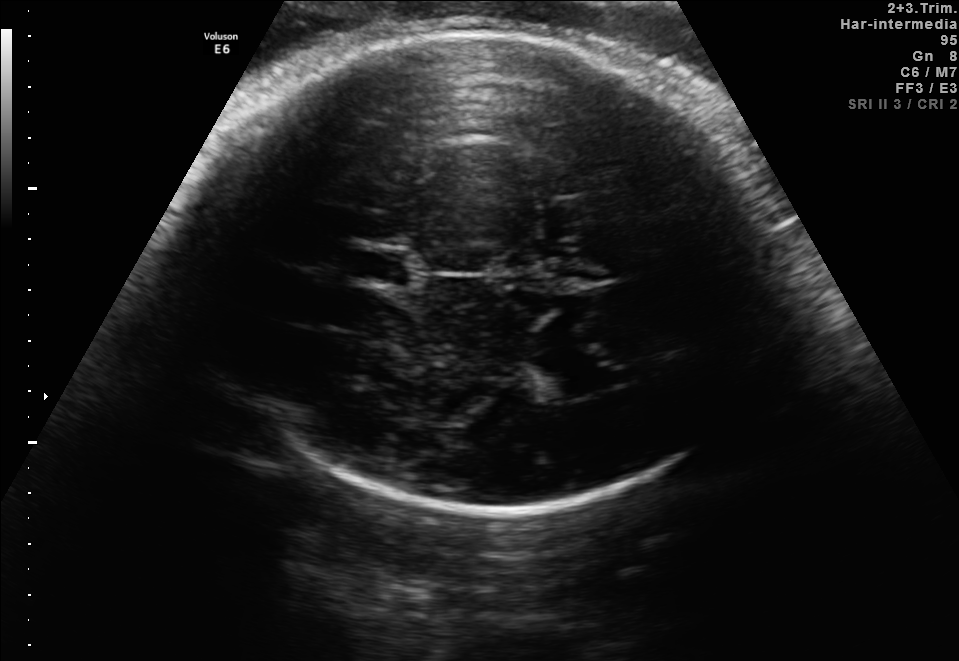
Fetal brain, trans-thalamic plane. Locate the fetal head.

Head: [179,32,782,513]